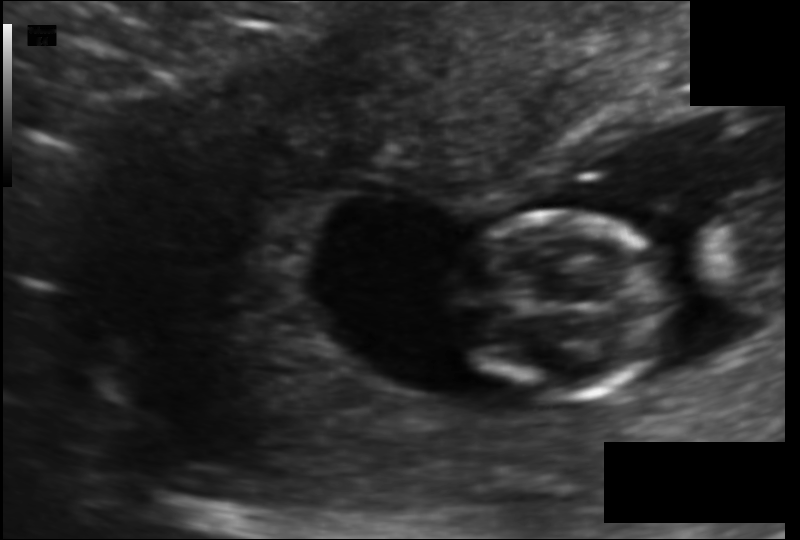
Measure the fetal head circumference shown in this ultrasound image. Image width: 82.9 mm.

Head circumference: 70.0 mm.